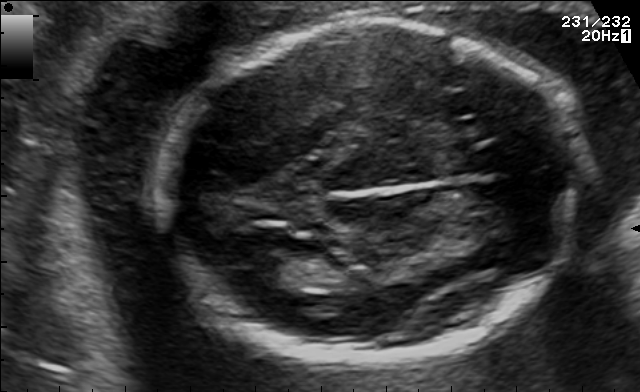
Fetal brain, trans-thalamic plane. Locate the fetal head.

Head: [154,20,582,362]